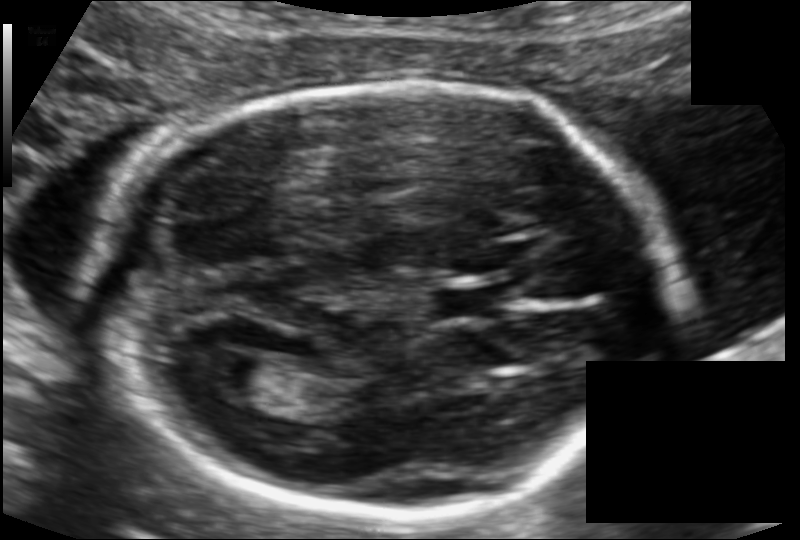
Fetal head ultrasound. Image width: 87.3 mm. Where is the lateral ventricle?

Lateral ventricle bounding box: [190,345,282,405]